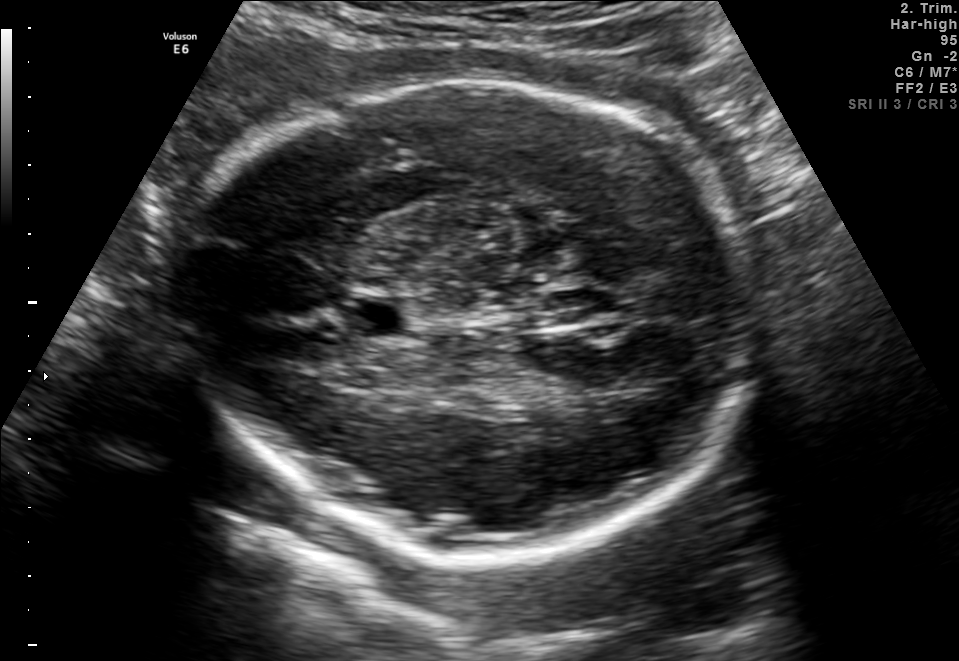
In this fetal brain, trans-thalamic plane, give the bounding box of the fetal head.

[180,76,751,547]